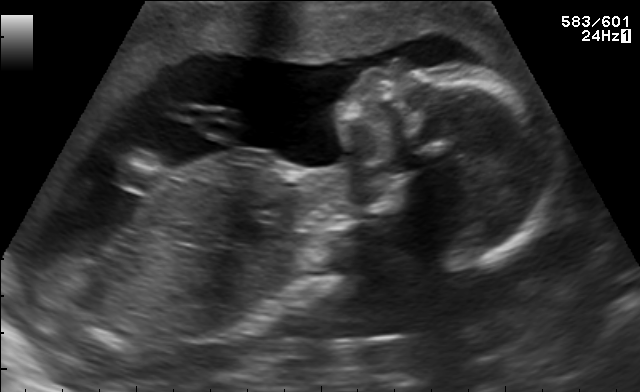
Which standard ultrasound plane is shown: fetal abdomen, fetal brain, fetal femur, fetal thorax, maternal cervix, or other? If it's fetal brain and one of the three standard brain planes (trans-thalamic, trans-cerebellum, trans-ventricular), name which.

Other